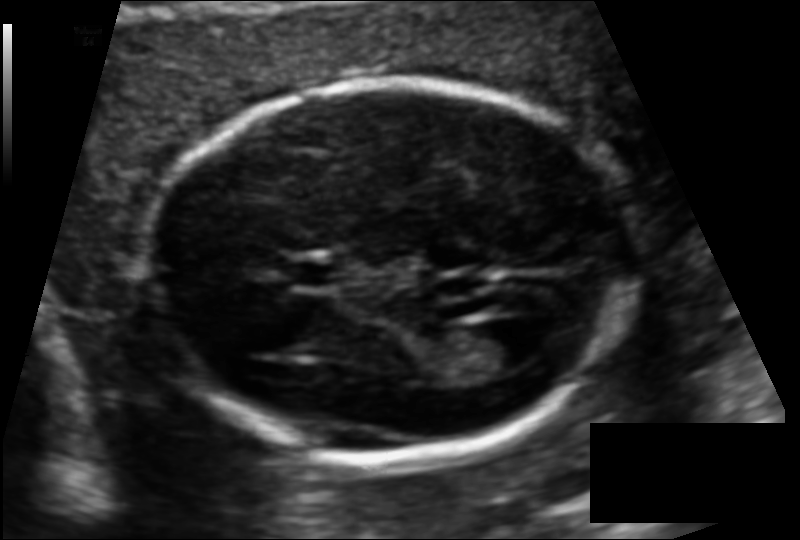
Estimate the fetal head circumference from this 2D ultrasound.

Head circumference: 155.3 mm (image width 88.0 mm).